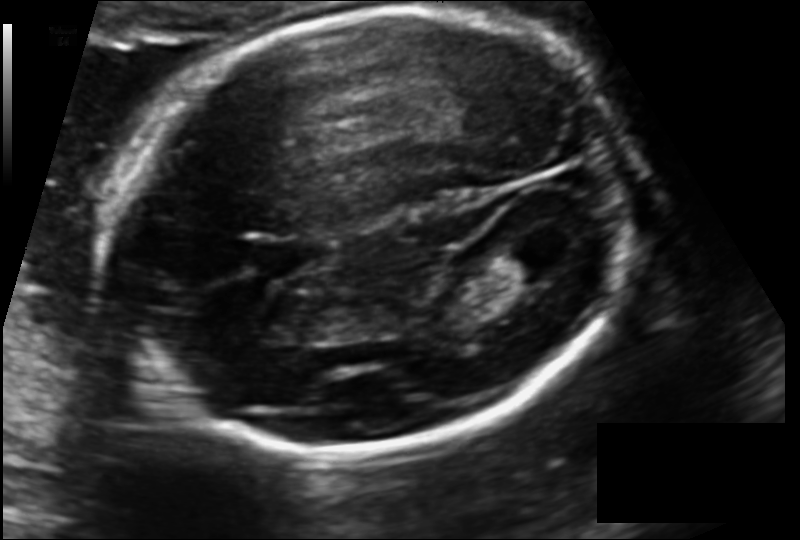
In this fetal head ultrasound, give the bounding box of the cavum septum pellucidum. Image width: 105.5 mm.

[254,231,333,280]